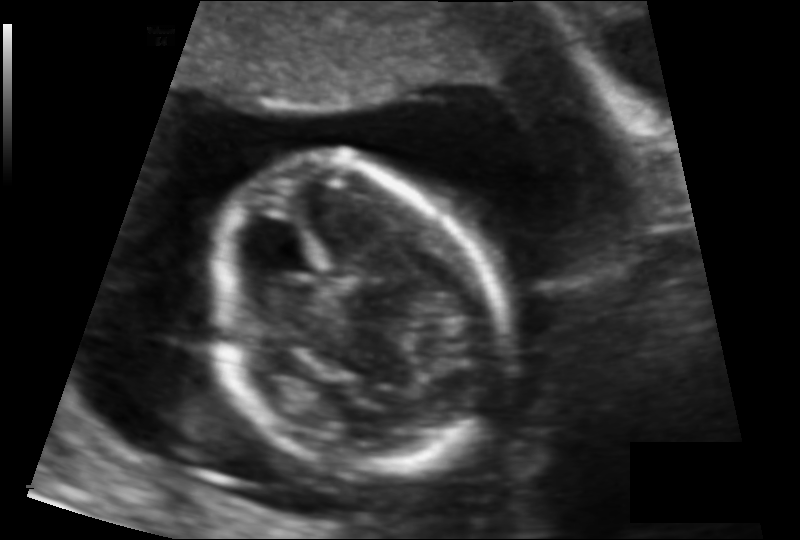
Estimate the fetal head circumference from this 2D ultrasound.

Head circumference: 100.1 mm (image width 82.6 mm).